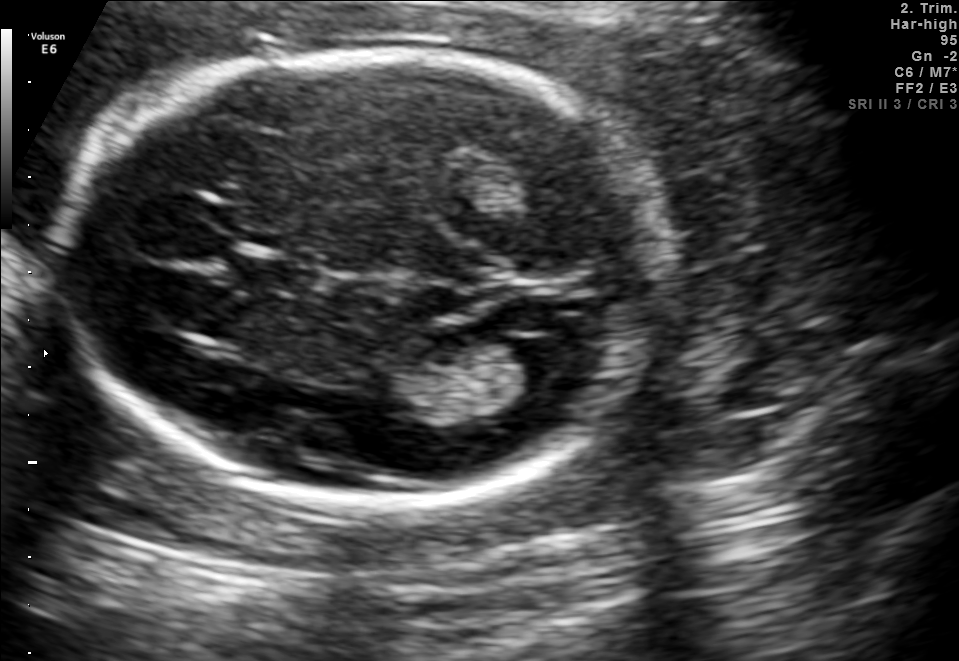
In this fetal brain, trans-ventricular plane, give the bounding box of the cavum septum pellucidum.

[225,248,325,299]